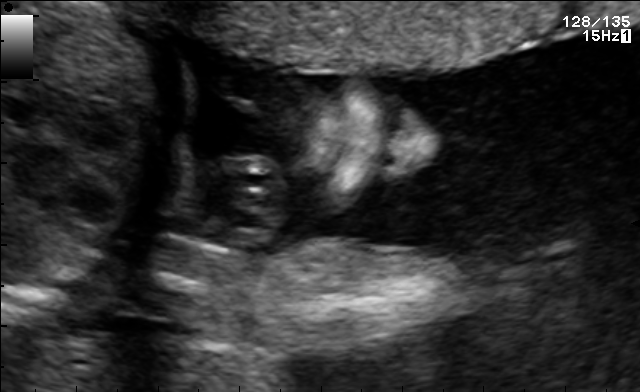
Classify this ultrasound image as one of these — fetal abdomen, fetal brain, fetal femur, fetal thorax, maternal cervix, or other. If it's fetal brain and one of the three standard brain planes (trans-thalamic, trans-cerebellum, trans-ventricular), name which.

Other